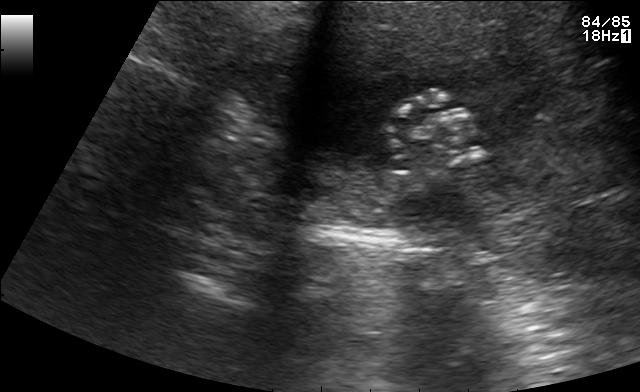
This is a 2D ultrasound frame. Does it show fetal abdomen, fetal brain, fetal femur, fetal thorax, maternal cervix, or other? If it's fetal brain and one of the three standard brain planes (trans-thalamic, trans-cerebellum, trans-ventricular), name which.

Other